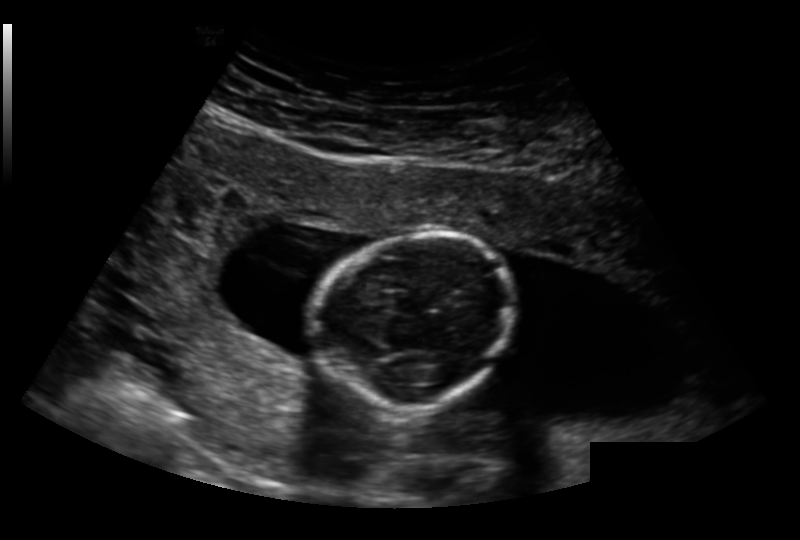
From this fetal ultrasound, estimate the head circumference (image width 152.4 mm).

Head circumference: 116.8 mm.